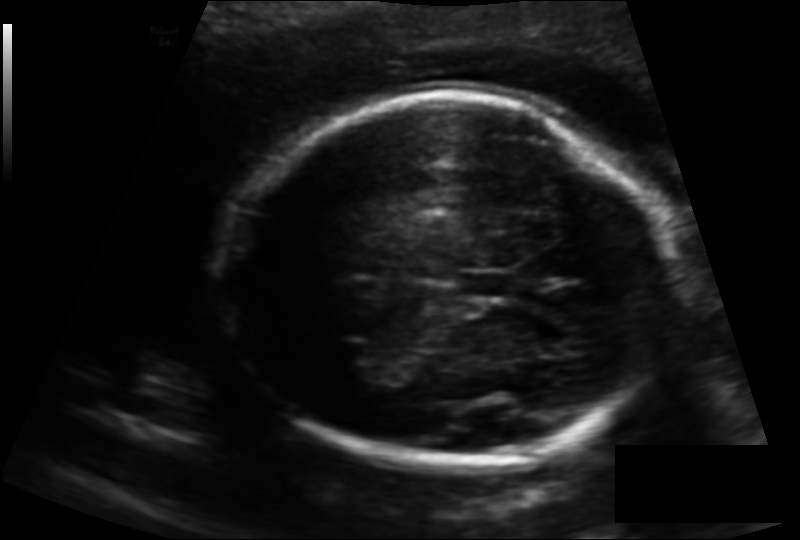
Fetal head ultrasound. Image width: 112.7 mm. Locate the fetal head.

Head: [224,95,677,465]